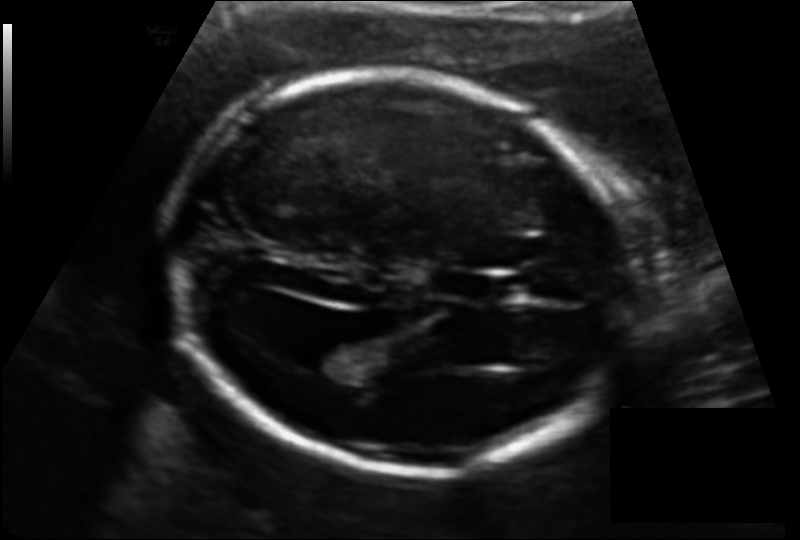
Fetal head ultrasound. Image width: 104.7 mm. Locate the fetal head.

Head: [163,75,636,471]